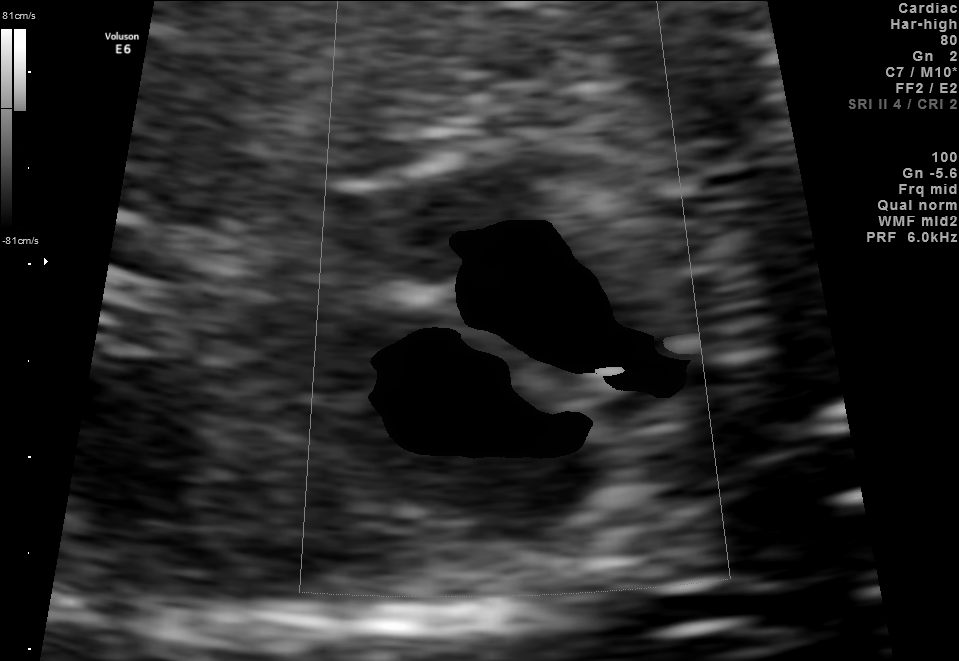
Identify the standard plane in this ultrasound image: fetal abdomen, fetal brain, fetal femur, fetal thorax, maternal cervix, or other. If it's fetal brain and one of the three standard brain planes (trans-thalamic, trans-cerebellum, trans-ventricular), name which.

Other